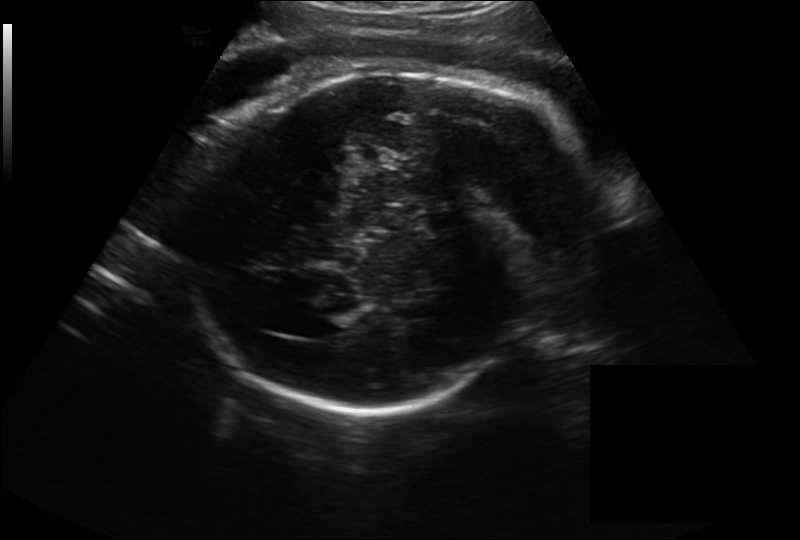
In this fetal head ultrasound, give the bounding box of the fetal head. Image width: 209.3 mm.

[189,67,585,411]